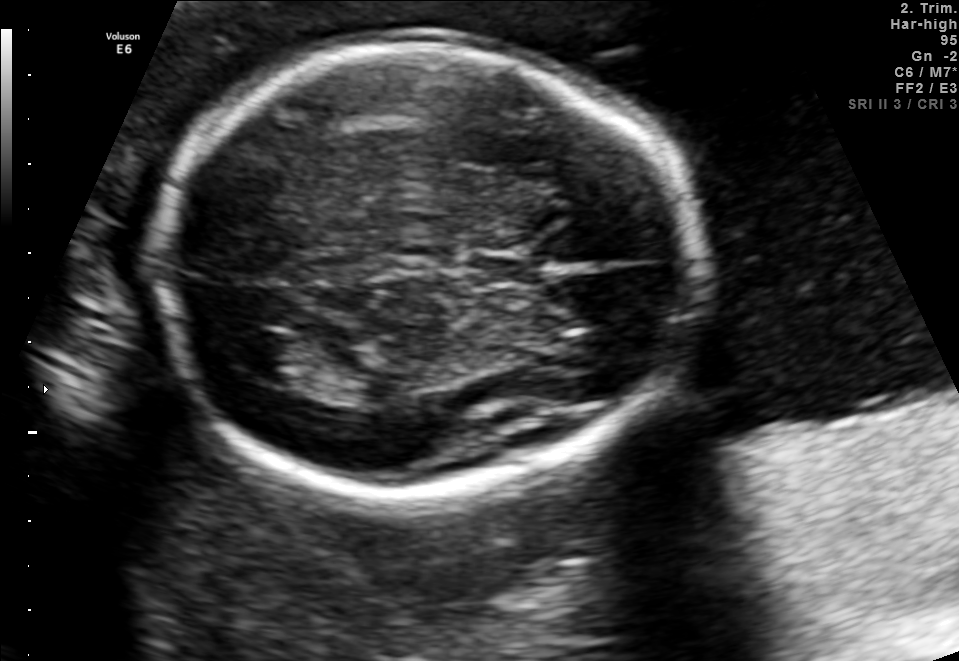
Fetal brain, trans-thalamic plane. Locate the cavum septum pellucidum.

CSP: [463,250,551,286]